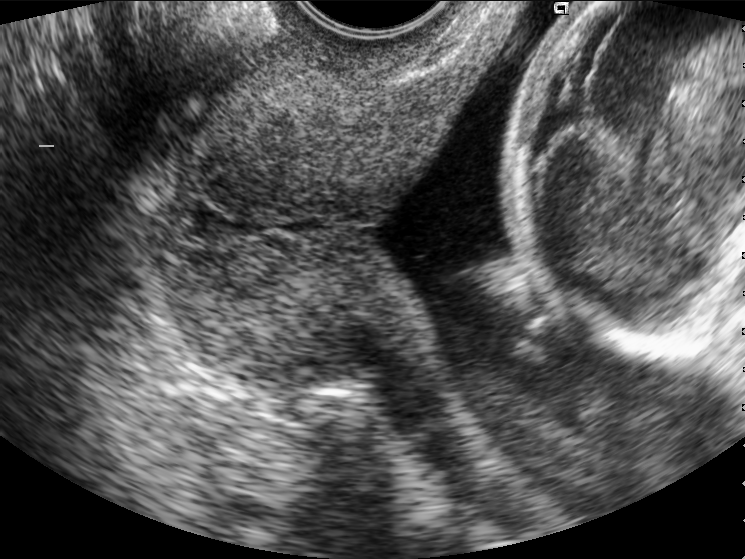
This is a 2D ultrasound frame. Does it show fetal abdomen, fetal brain, fetal femur, fetal thorax, maternal cervix, or other? If it's fetal brain and one of the three standard brain planes (trans-thalamic, trans-cerebellum, trans-ventricular), name which.

Maternal cervix